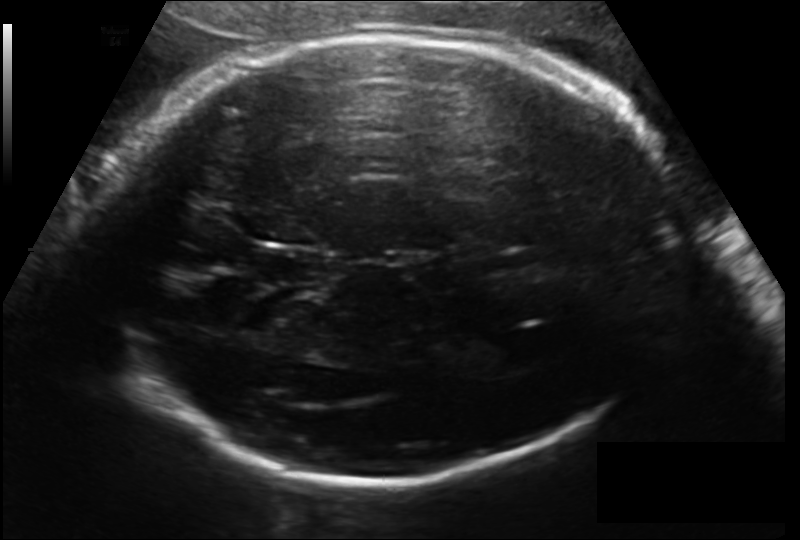
Fetal head ultrasound. Image width: 136.7 mm. Locate the fetal head.

Head: [102,33,672,487]